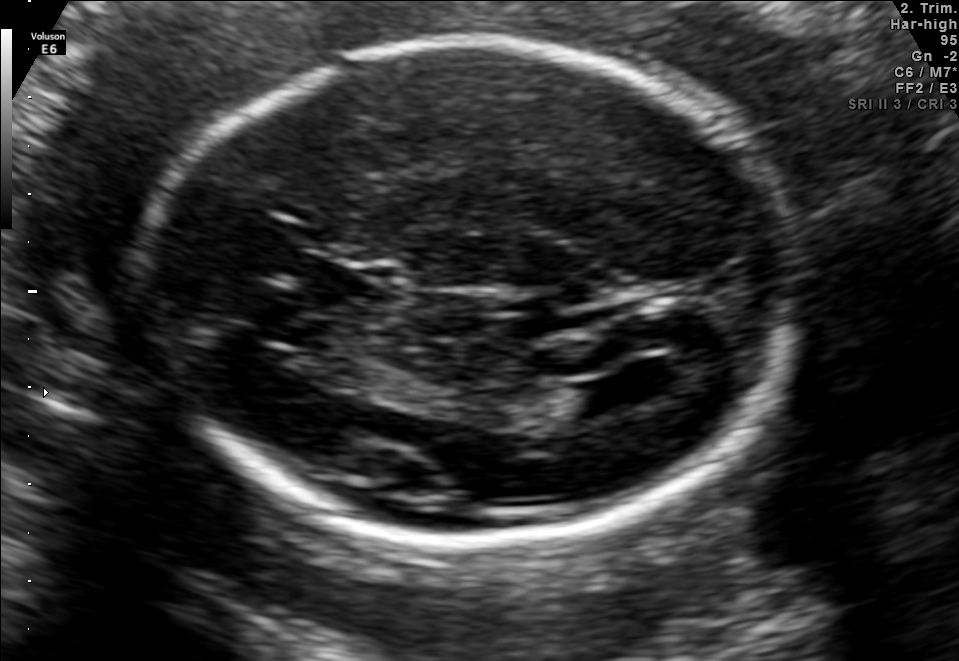
Fetal brain, trans-ventricular plane. Give [x1,y1,x2,y2] bounding boxes for each visible structure among: fetal head, CSP, LV.

Head: [123,34,808,549]
CSP: [299,260,410,322]
Lateral ventricle: [566,373,634,421]